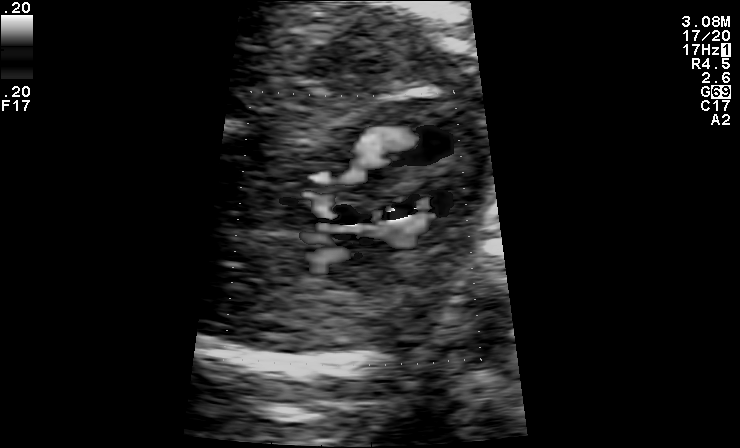
This is a 2D ultrasound frame. Does it show fetal abdomen, fetal brain, fetal femur, fetal thorax, maternal cervix, or other? If it's fetal brain and one of the three standard brain planes (trans-thalamic, trans-cerebellum, trans-ventricular), name which.

Other